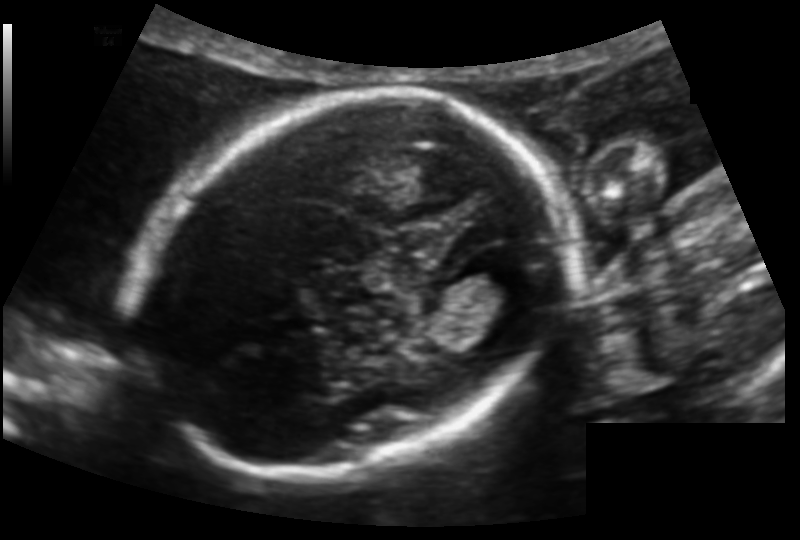
In this fetal head ultrasound, give the bounding box of the fetal head. Image width: 98.5 mm.

[137,94,556,477]